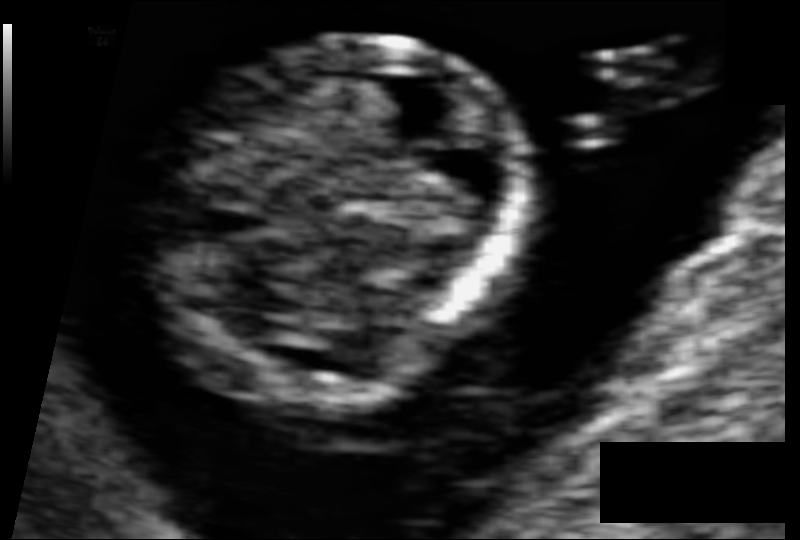
In this fetal head ultrasound, give the bounding box of the fetal head. Image width: 43.4 mm.

[142,36,525,408]